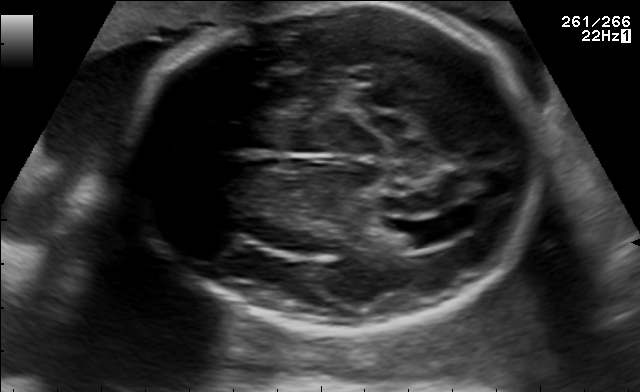
In this fetal brain, trans-ventricular plane, give the bounding box of the fetal head.

[125,4,552,332]